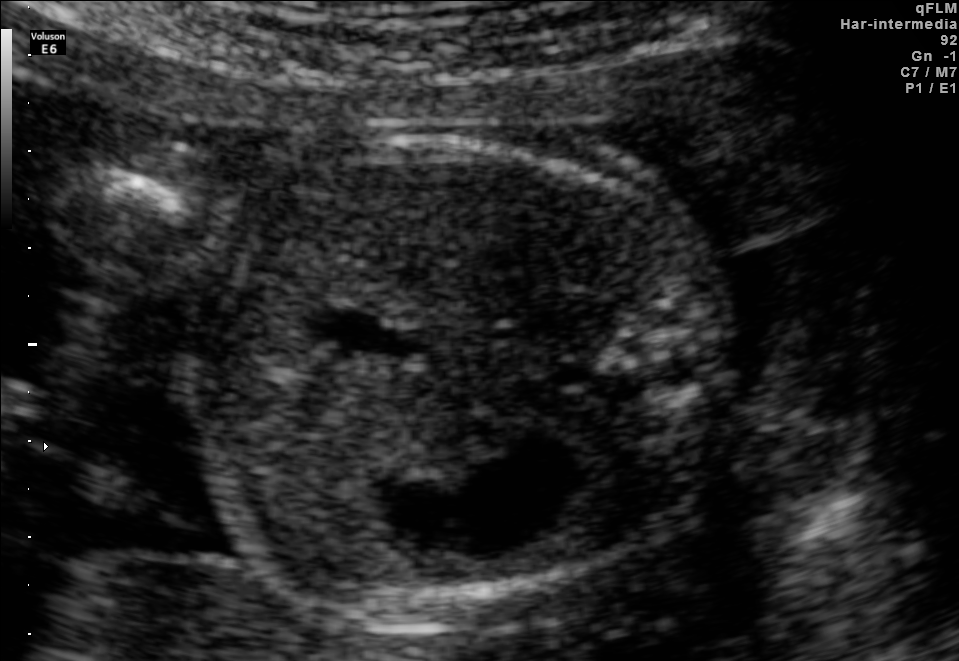
Which standard ultrasound plane is shown: fetal abdomen, fetal brain, fetal femur, fetal thorax, maternal cervix, or other? If it's fetal brain and one of the three standard brain planes (trans-thalamic, trans-cerebellum, trans-ventricular), name which.

Fetal abdomen